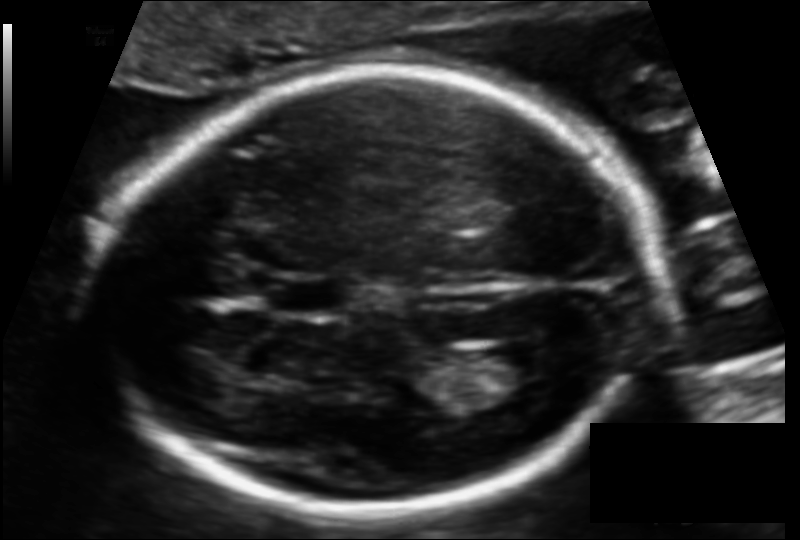
Fetal head ultrasound. Image width: 89.8 mm. Locate the cavum septum pellucidum.

CSP: [265,277,343,315]